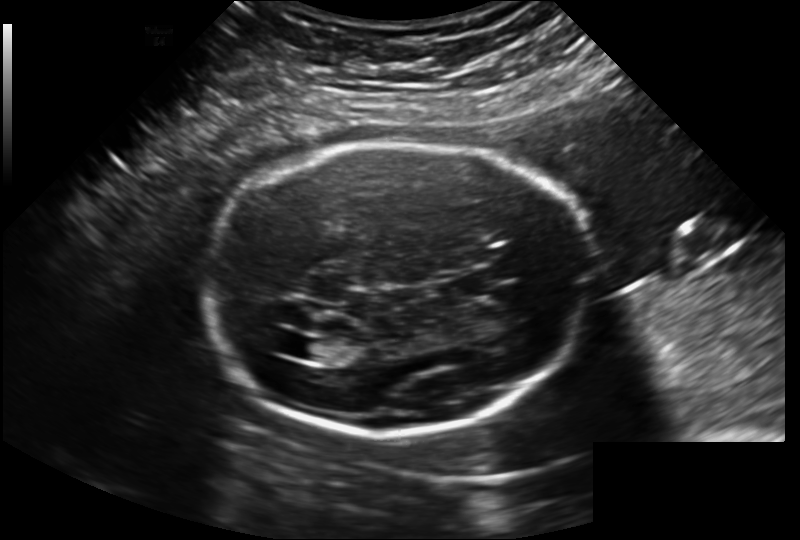
From this fetal ultrasound, estimate the head circumference (image width 161.6 mm).

Head circumference: 223.8 mm.